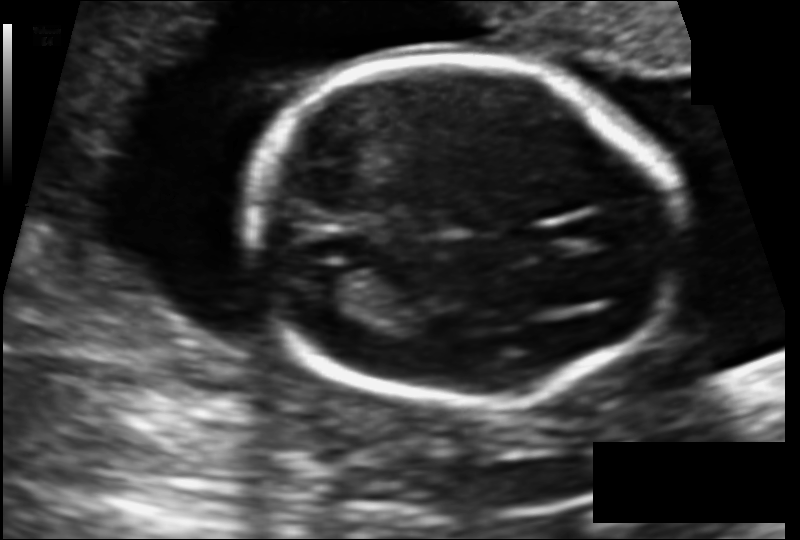
Fetal head ultrasound. Image width: 96.7 mm. Where is the lateral ventricle?

Lateral ventricle bounding box: [315,266,382,304]